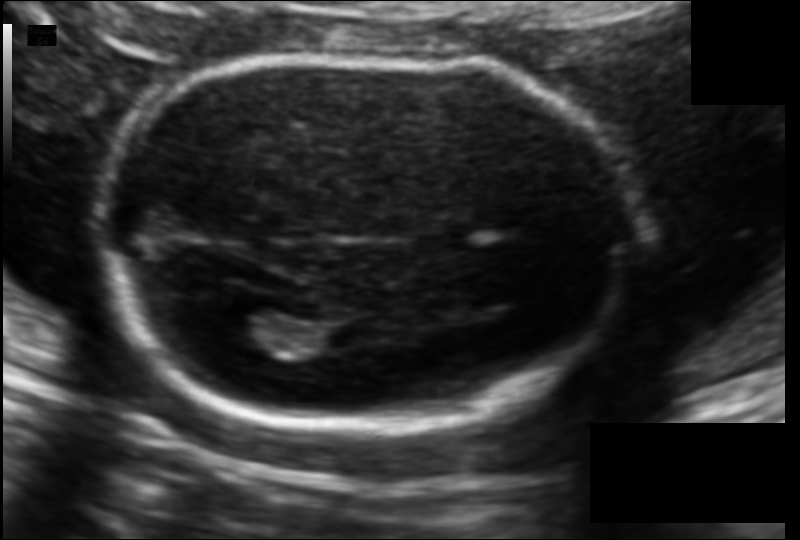
Fetal head ultrasound. Image width: 90.5 mm. Locate the lateral ventricle.

Lateral ventricle: [210,299,294,359]